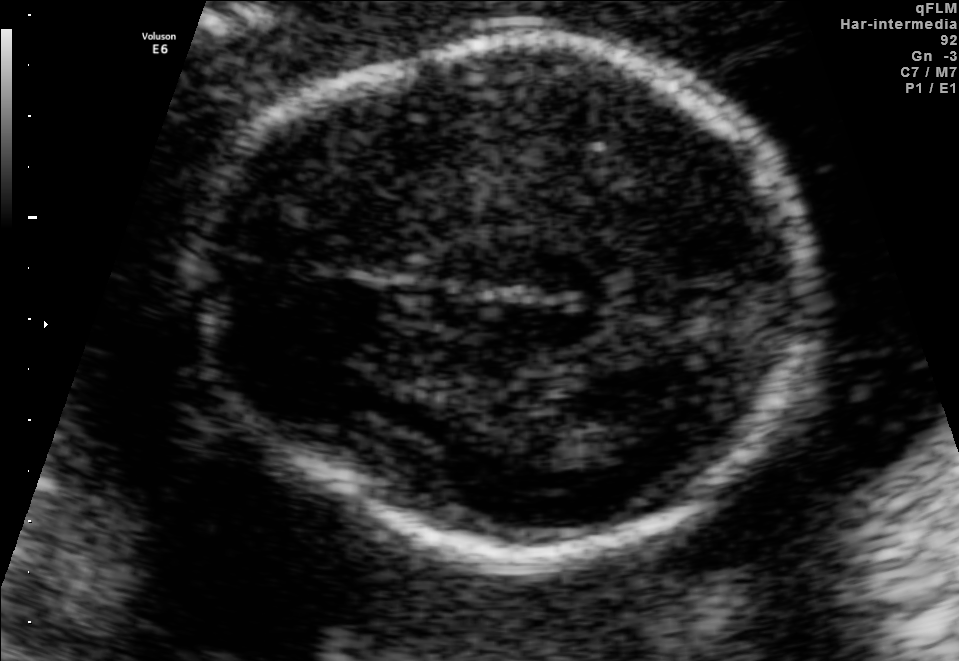
In this fetal brain, trans-thalamic plane, give the bounding box of the lateral ventricle.

[513,406,639,473]